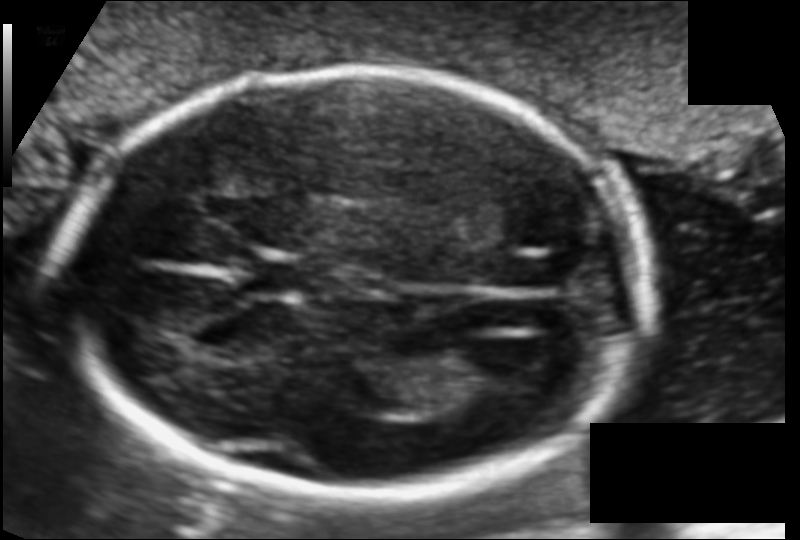
Estimate the fetal head circumference from this 2D ultrasound.

Head circumference: 179.6 mm (image width 87.9 mm).